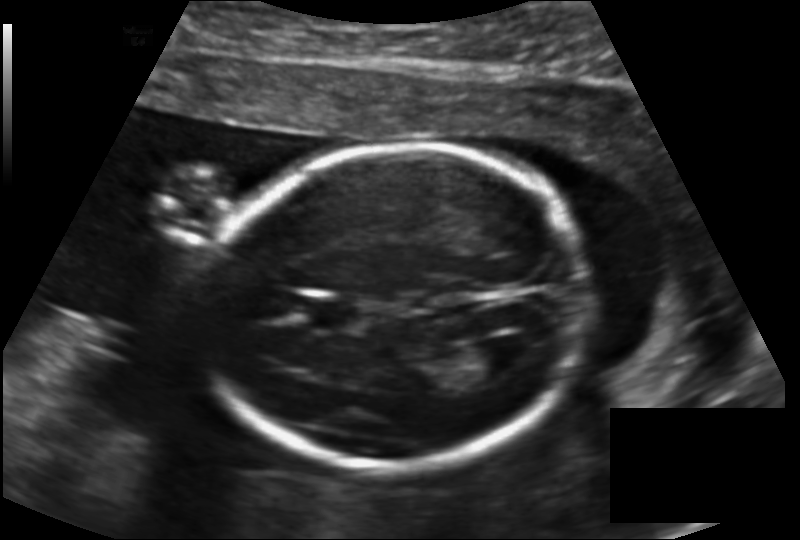
Fetal head ultrasound. Image width: 117.6 mm. Locate the cavum septum pellucidum.

CSP: [308,298,360,329]